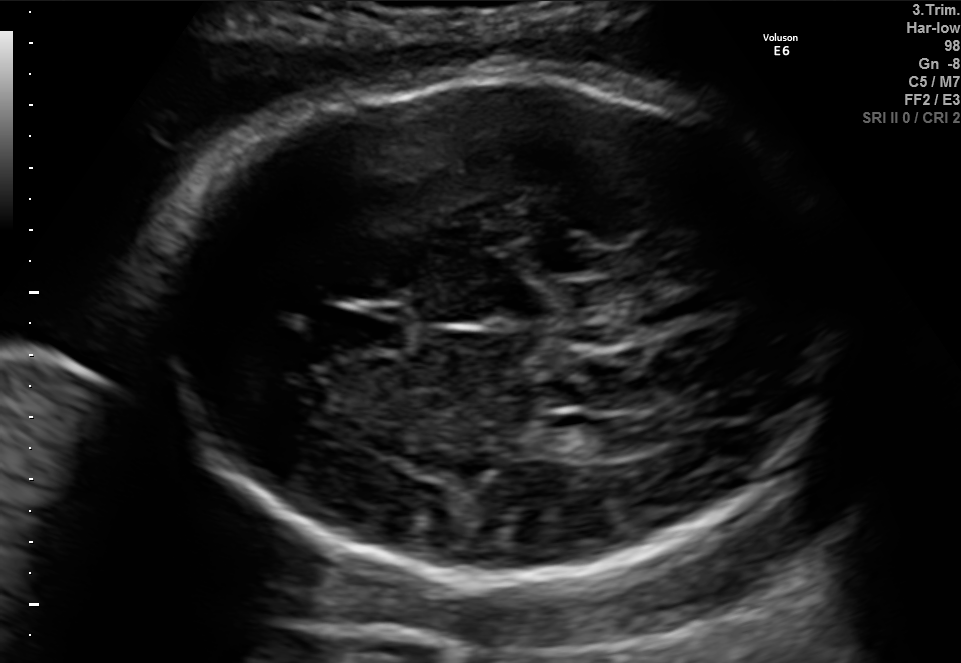
In this fetal brain, trans-ventricular plane, give the bounding box of the fetal head.

[140,62,855,589]